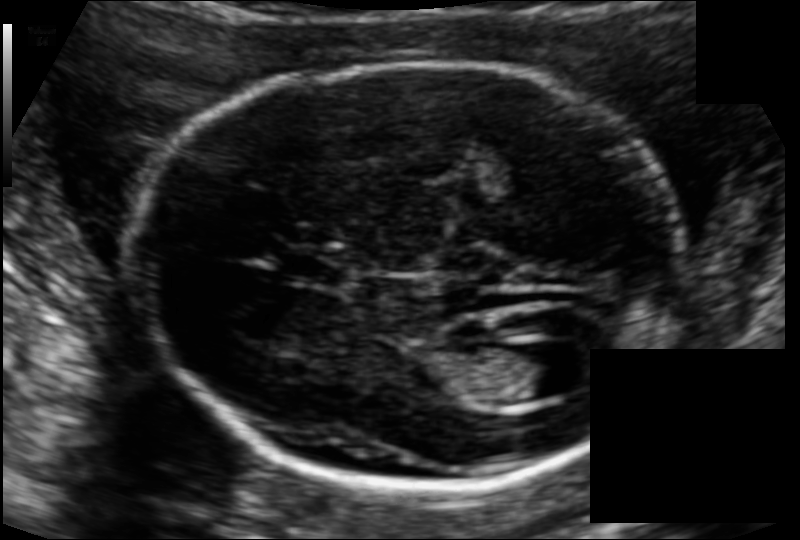
Fetal head ultrasound. Image width: 88.5 mm. Locate the cavum septum pellucidum.

CSP: [277,248,345,285]